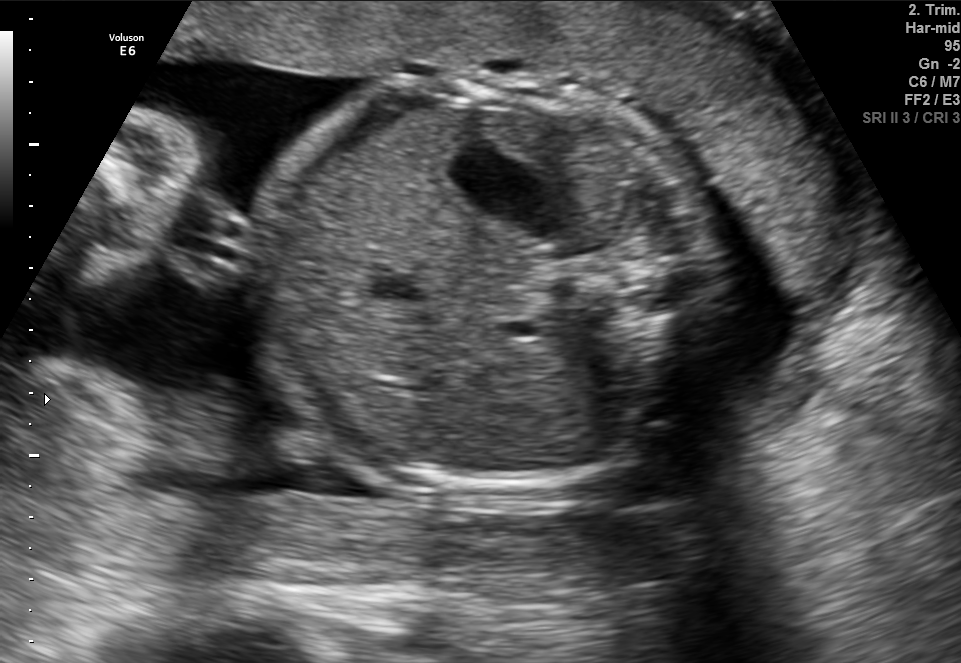
Which standard ultrasound plane is shown: fetal abdomen, fetal brain, fetal femur, fetal thorax, maternal cervix, or other? If it's fetal brain and one of the three standard brain planes (trans-thalamic, trans-cerebellum, trans-ventricular), name which.

Fetal abdomen